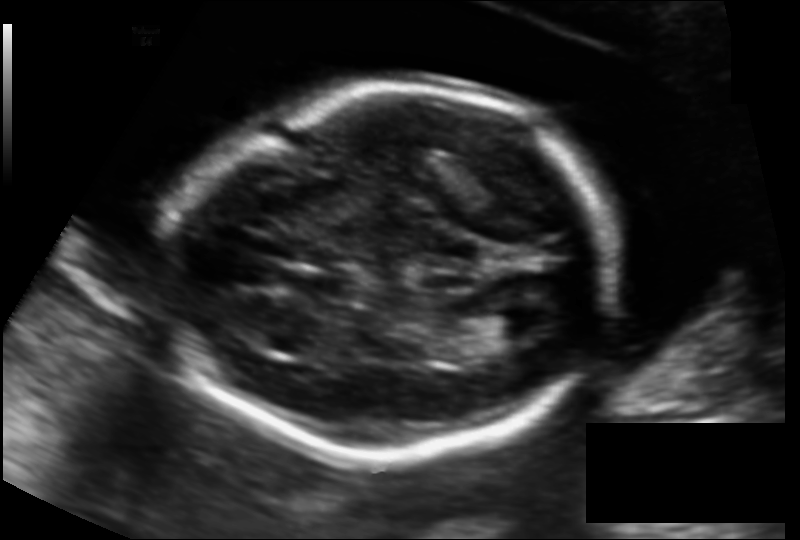
Fetal head ultrasound. Image width: 105.0 mm. Locate the cavum septum pellucidum.

CSP: [290,267,352,302]